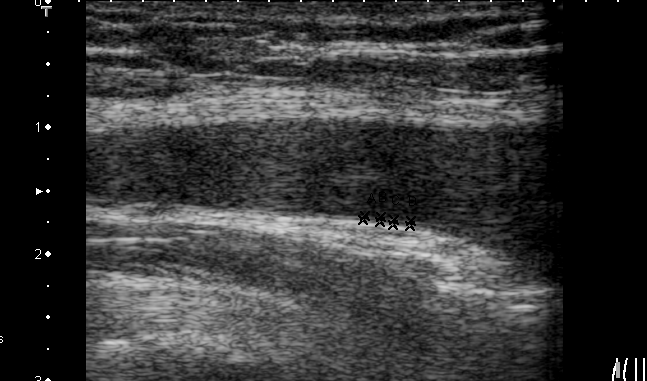
Which standard ultrasound plane is shown: fetal abdomen, fetal brain, fetal femur, fetal thorax, maternal cervix, or other? If it's fetal brain and one of the three standard brain planes (trans-thalamic, trans-cerebellum, trans-ventricular), name which.

Other